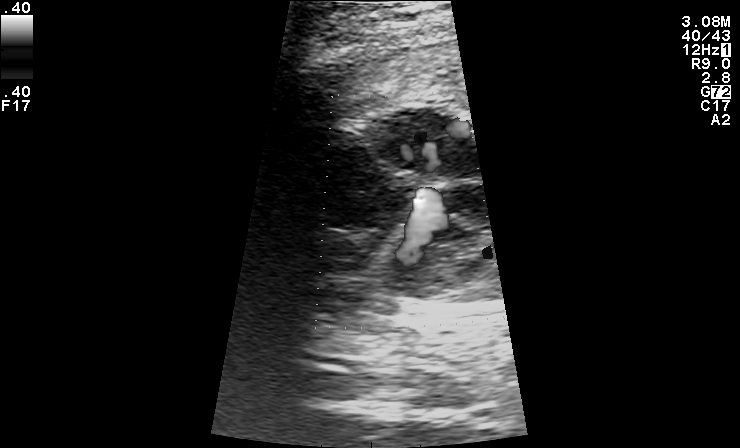
This is a 2D ultrasound frame. Does it show fetal abdomen, fetal brain, fetal femur, fetal thorax, maternal cervix, or other? If it's fetal brain and one of the three standard brain planes (trans-thalamic, trans-cerebellum, trans-ventricular), name which.

Other